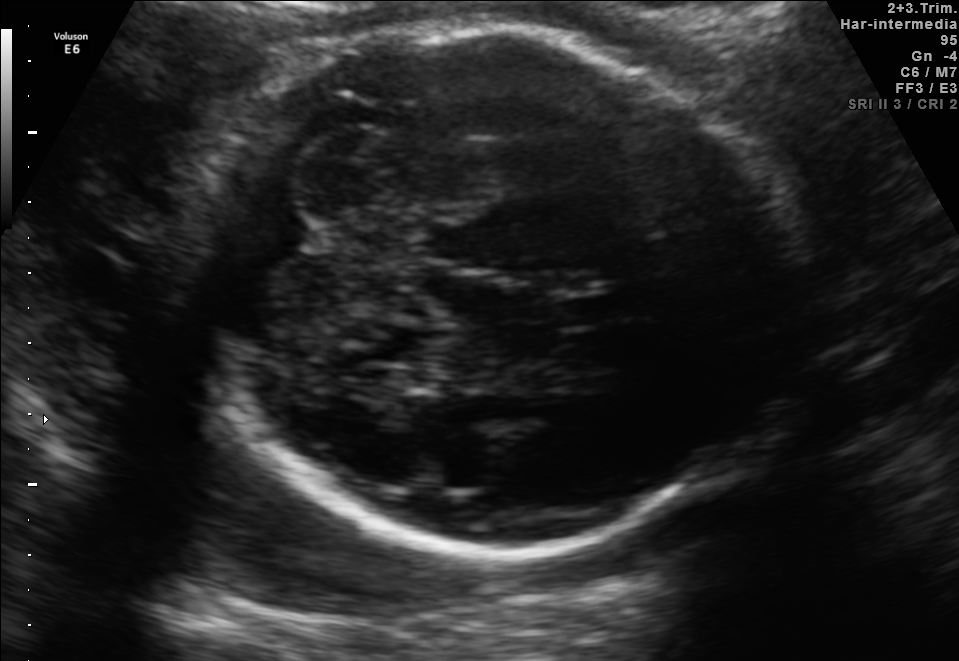
In this fetal brain, trans-cerebellum plane, give the bounding box of the fetal head.

[182,24,789,547]